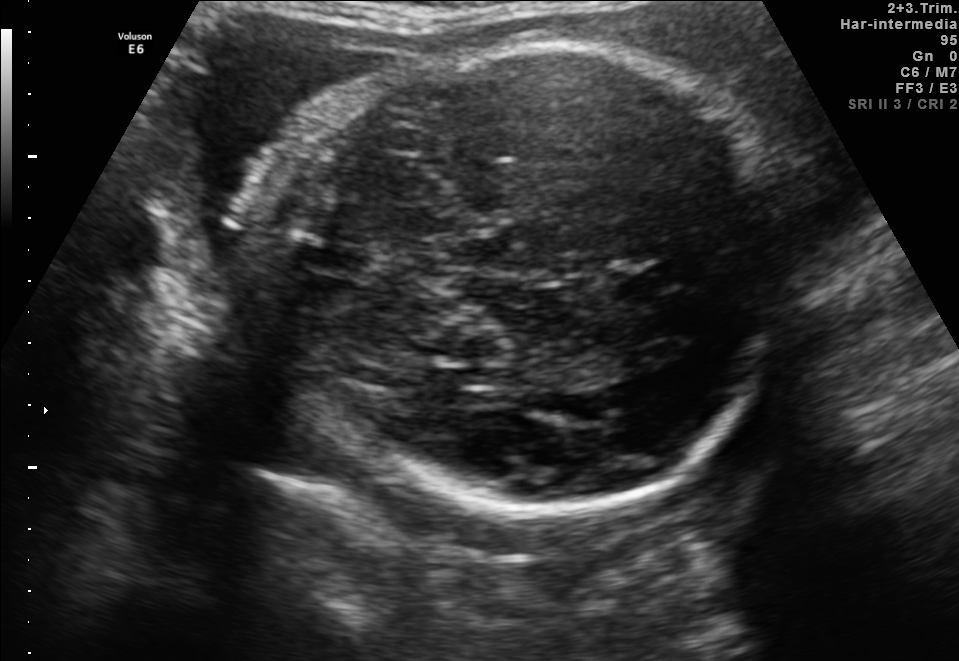
In this fetal brain, trans-thalamic plane, give the bounding box of the lateral ventricle.

[457,368,505,384]